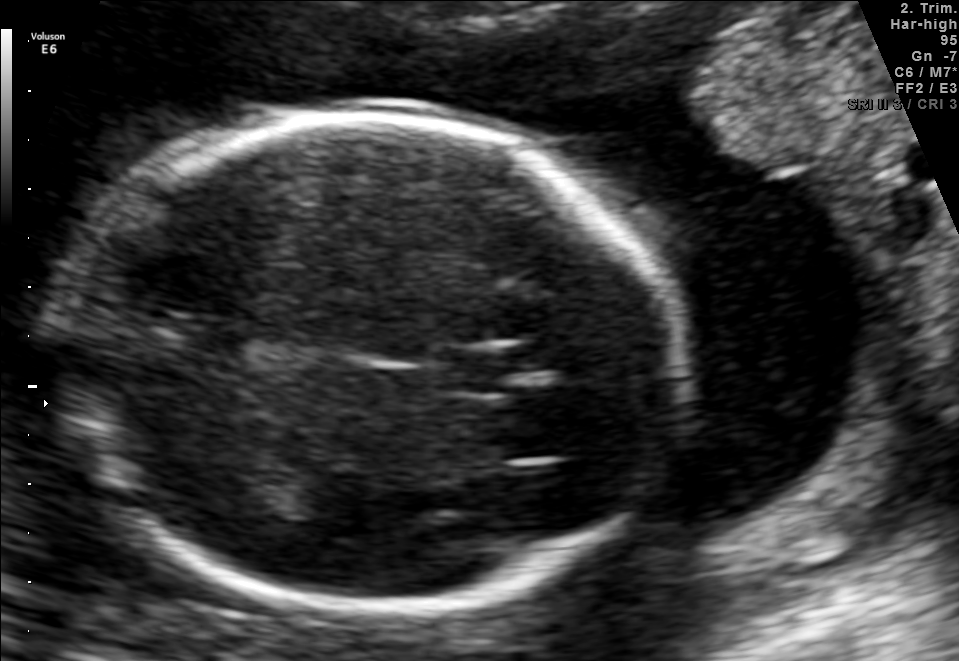
This is a 2D ultrasound frame. Does it show fetal abdomen, fetal brain, fetal femur, fetal thorax, maternal cervix, or other? If it's fetal brain and one of the three standard brain planes (trans-thalamic, trans-cerebellum, trans-ventricular), name which.

Fetal brain (trans-thalamic plane)